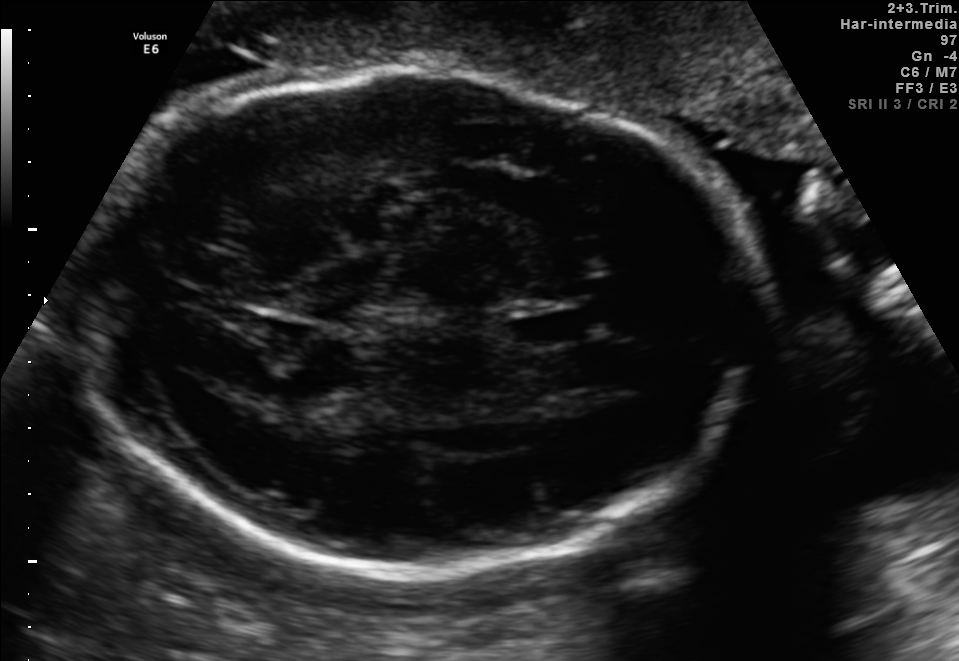
Fetal brain, trans-thalamic plane. Where is the fetal head?

Head bounding box: [76,70,755,575]